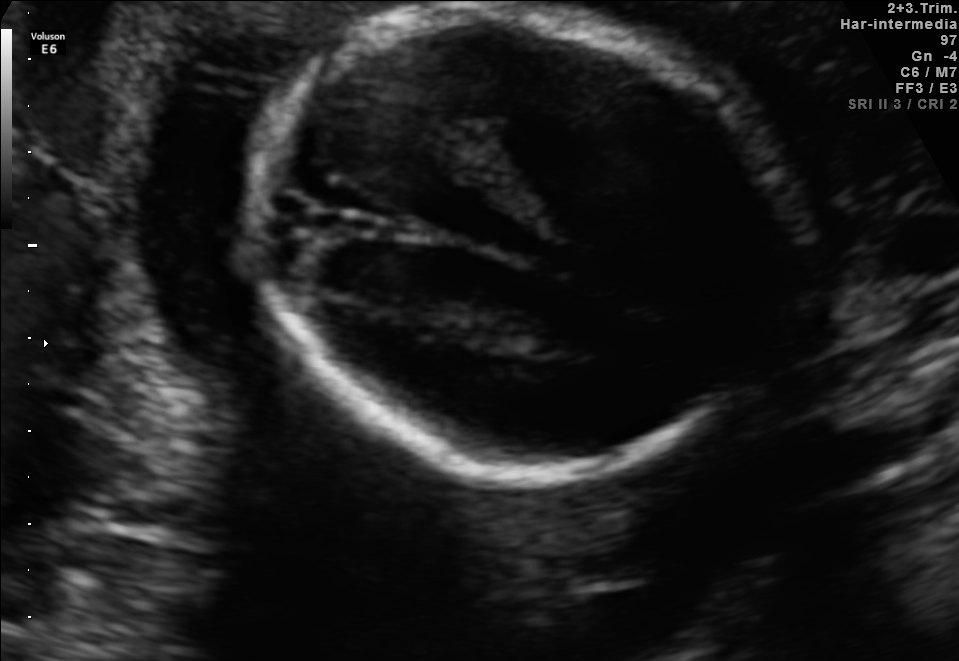
Fetal brain, trans-thalamic plane. Locate the fetal head.

Head: [253,11,804,474]